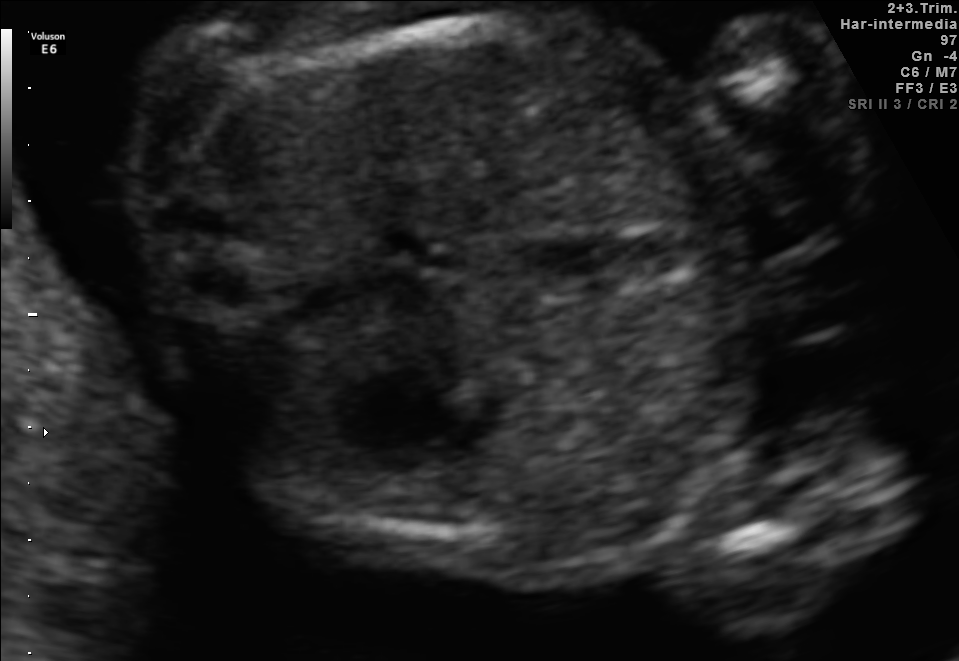
Identify the standard plane in this ultrasound image: fetal abdomen, fetal brain, fetal femur, fetal thorax, maternal cervix, or other. If it's fetal brain and one of the three standard brain planes (trans-thalamic, trans-cerebellum, trans-ventricular), name which.

Fetal abdomen